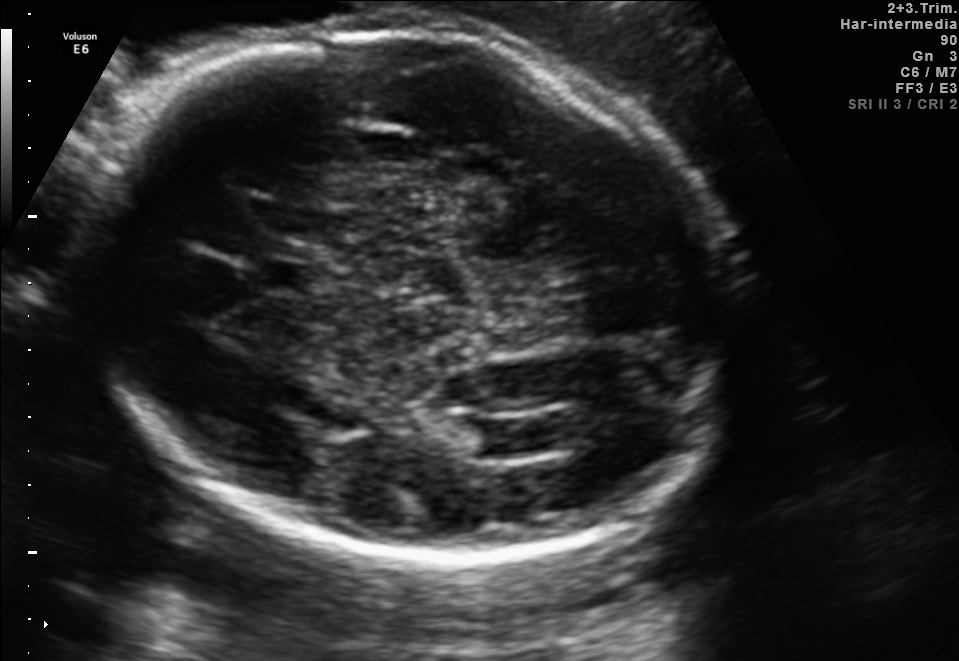
Fetal brain, trans-ventricular plane. Where is the cavum septum pellucidum?

CSP bounding box: [229,244,332,305]